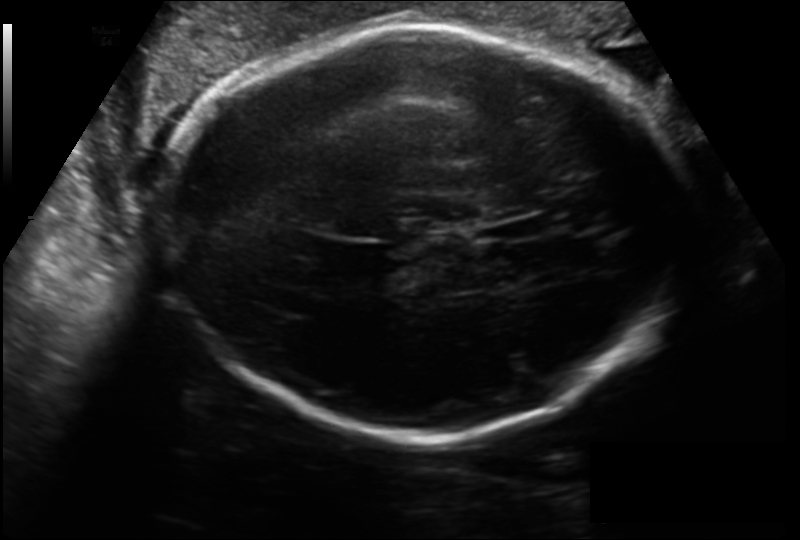
Measure the fetal head circumference shown in this ultrasound image. Image width: 158.9 mm.

Head circumference: 298.6 mm.